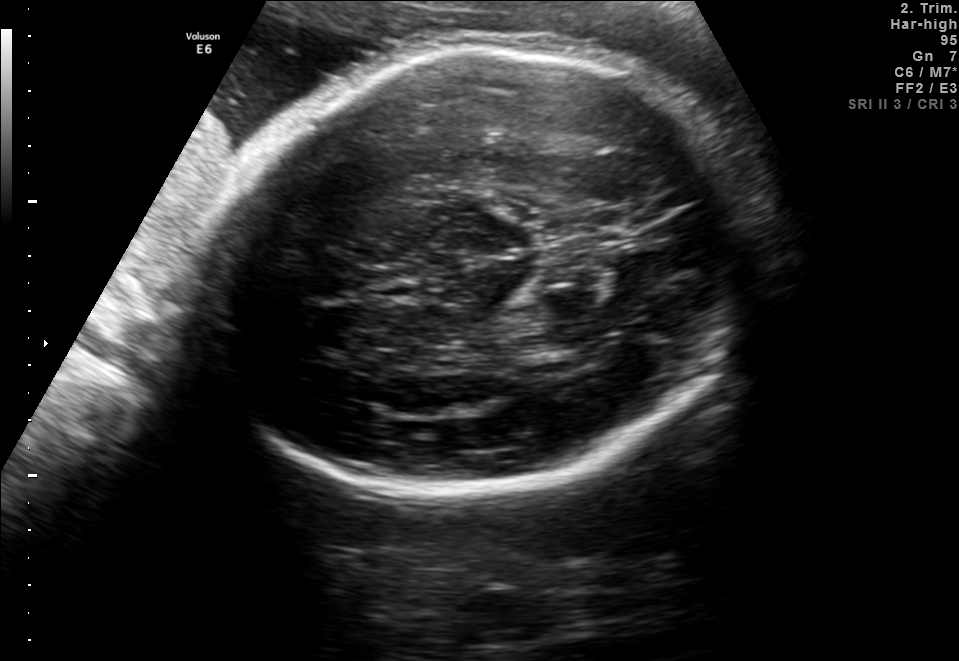
Fetal brain, trans-thalamic plane. Locate the fetal head and, if visible, the cavum septum pellucidum (CSP) and lateral ventricle (LV). Give bounding boxes as [x1,y1,x2,y2].

Head: [199,41,754,498]